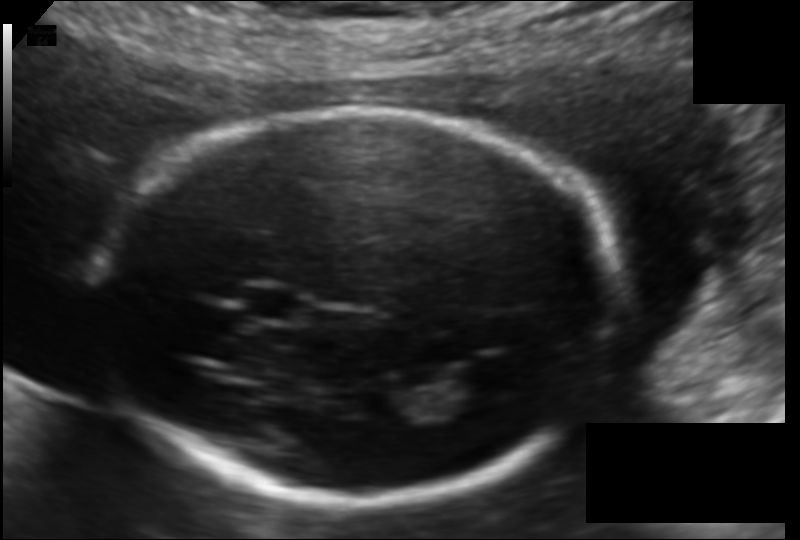
Estimate the fetal head circumference from this 2D ultrasound.

Head circumference: 179.5 mm (image width 96.1 mm).